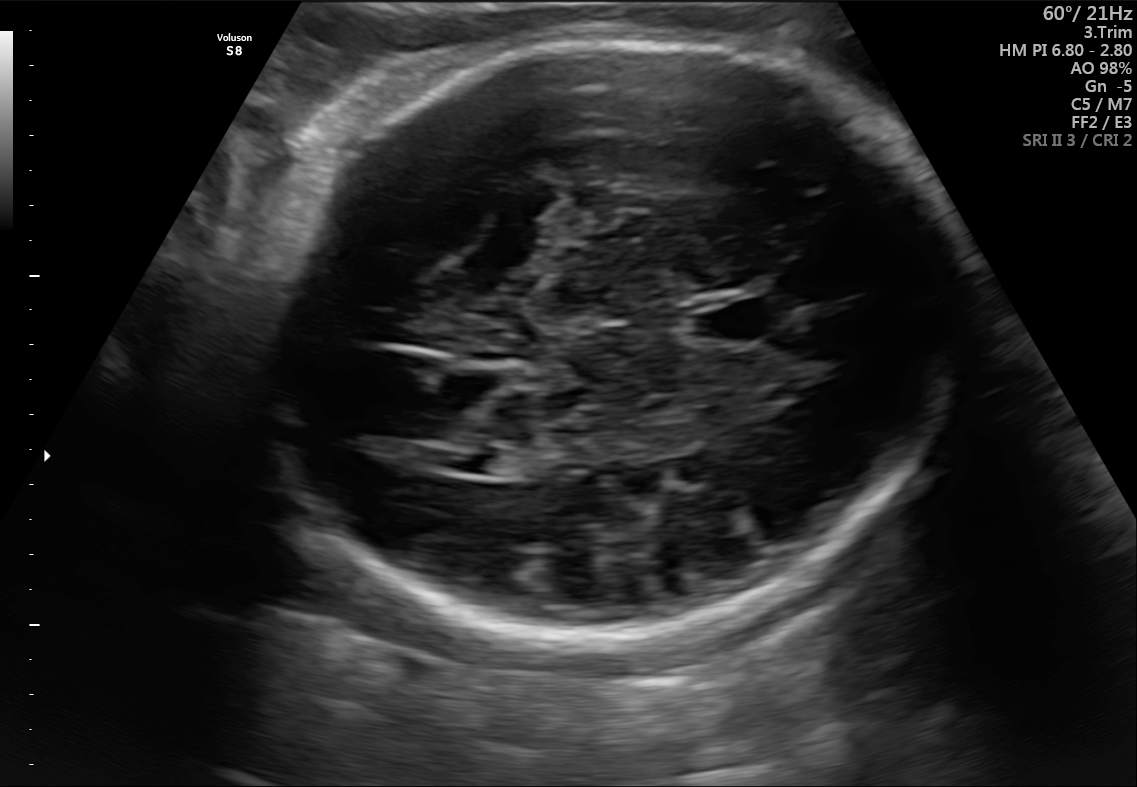
Fetal brain, trans-ventricular plane. Give [x1,y1,x2,y2] bounding boxes for each visible structure among: fetal head, CSP, LV.

Head: [245,35,982,645]
CSP: [690,304,765,341]
Lateral ventricle: [446,448,500,476]